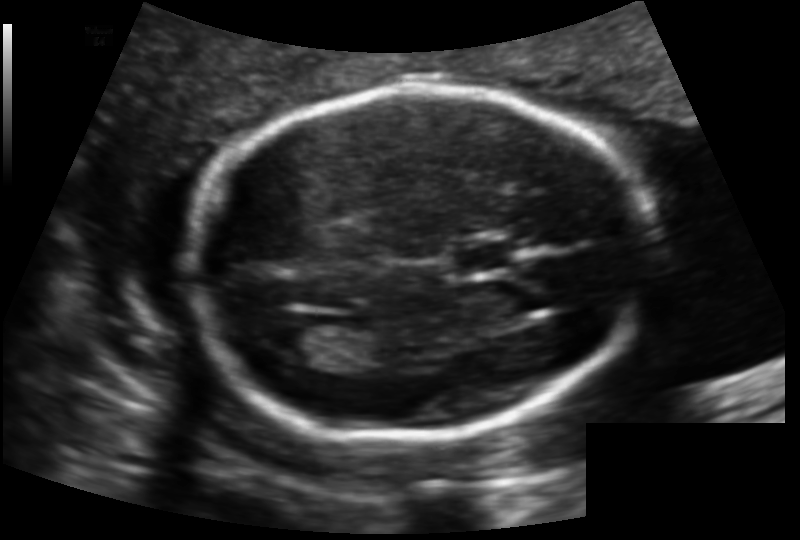
In this fetal head ultrasound, give the bounding box of the fetal head. Image width: 103.4 mm.

[189,86,652,435]